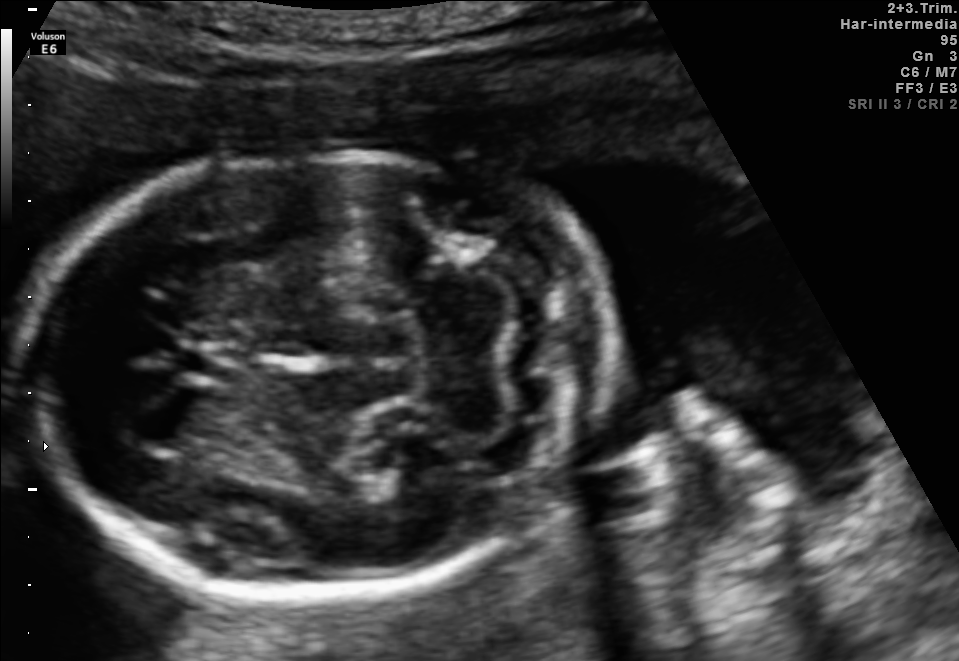
Fetal brain, trans-cerebellum plane. Where is the fetal head?

Head bounding box: [22,153,613,594]